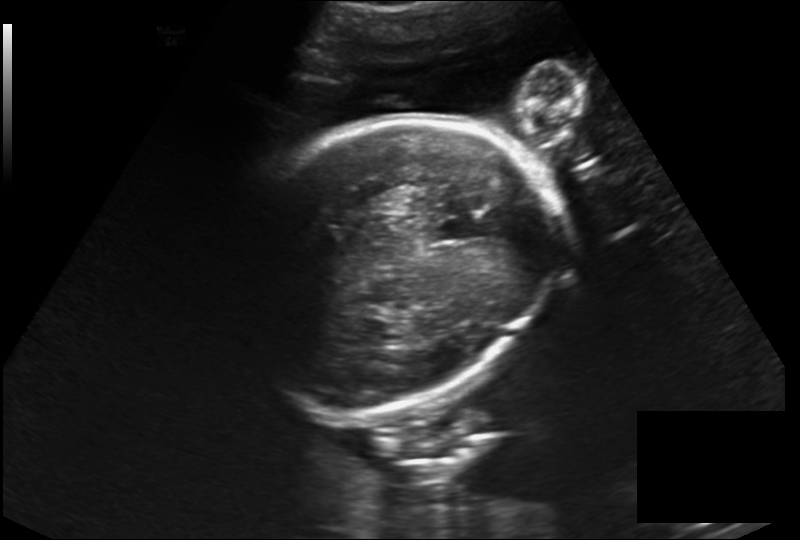
Measure the fetal head circumference shown in this ultrasound image. Image width: 184.3 mm.

Head circumference: 225.2 mm.